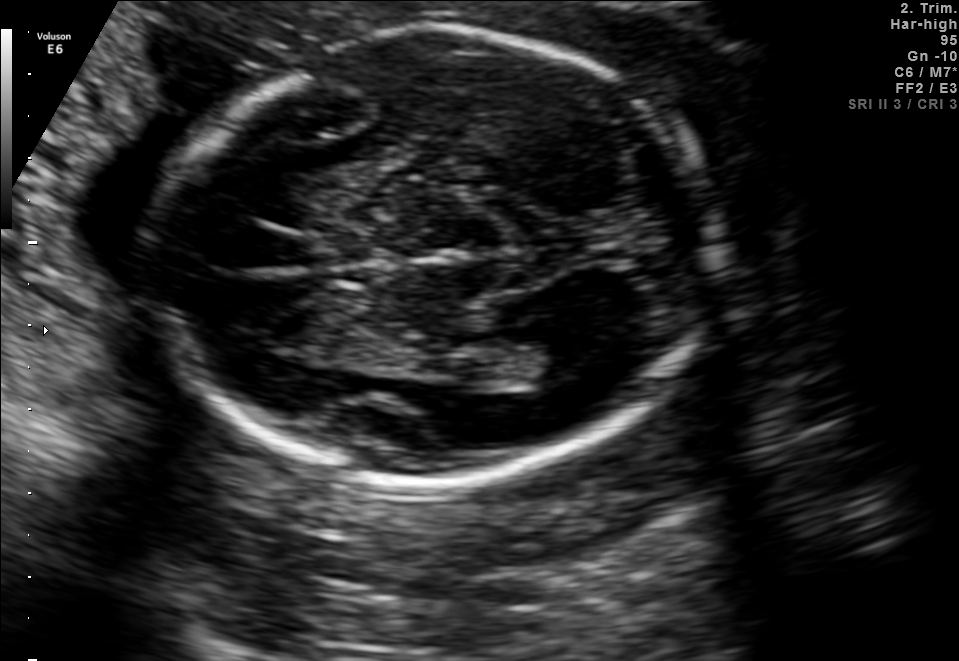
In this fetal brain, trans-ventricular plane, give the bounding box of the lateral ventricle.

[521,324,604,383]